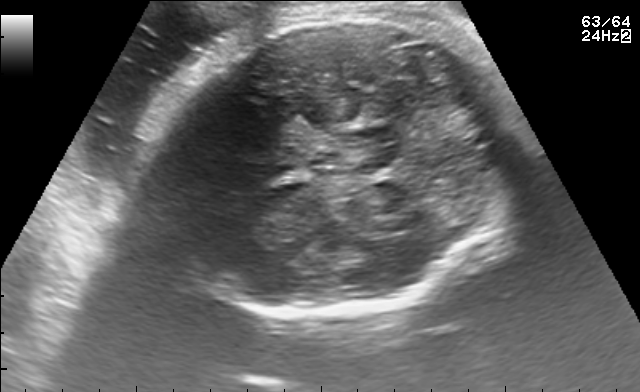
In this fetal brain, trans-cerebellum plane, give bounding boxes for the head outline, cavum septum pellucidum (CSP), and lateral ventricle (LV), where visible.

Head: [151,13,519,317]